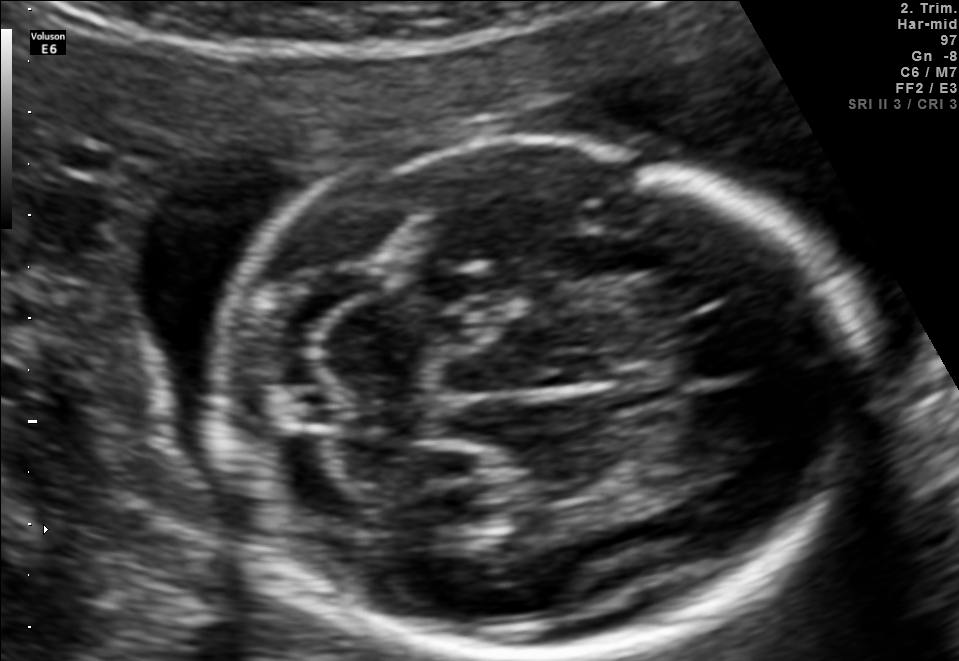
Fetal brain, trans-cerebellum plane. Locate the fetal head and, if visible, the cavum septum pellucidum (CSP) and lateral ventricle (LV). Give bounding boxes as [x1,y1,x2,y2].

Head: [213,138,850,660]